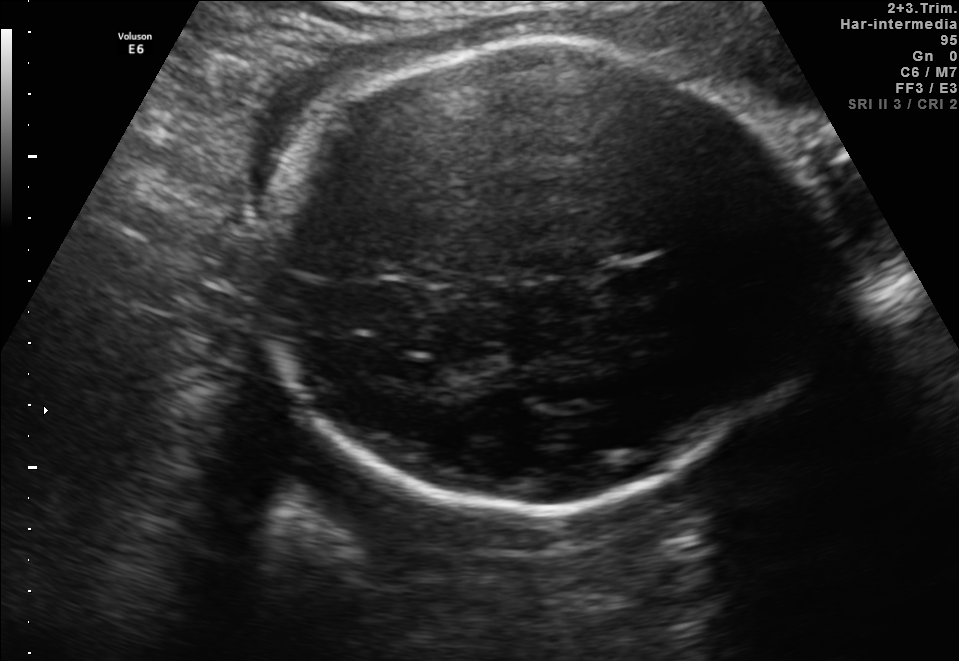
In this fetal brain, trans-thalamic plane, give the bounding box of the cavum septum pellucidum.

[607,255,675,300]